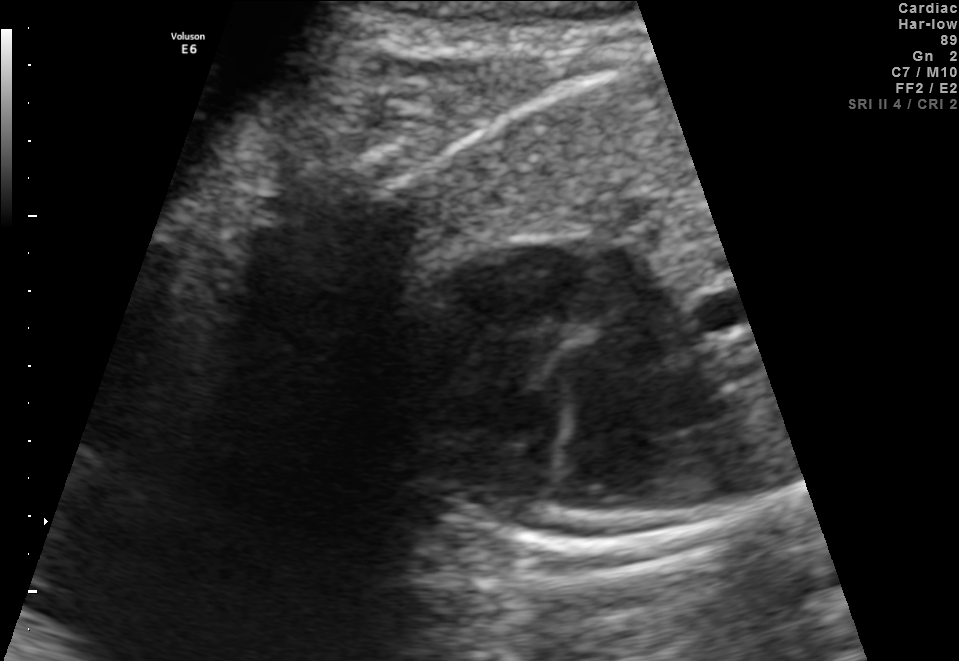
Which standard ultrasound plane is shown: fetal abdomen, fetal brain, fetal femur, fetal thorax, maternal cervix, or other? If it's fetal brain and one of the three standard brain planes (trans-thalamic, trans-cerebellum, trans-ventricular), name which.

Fetal thorax